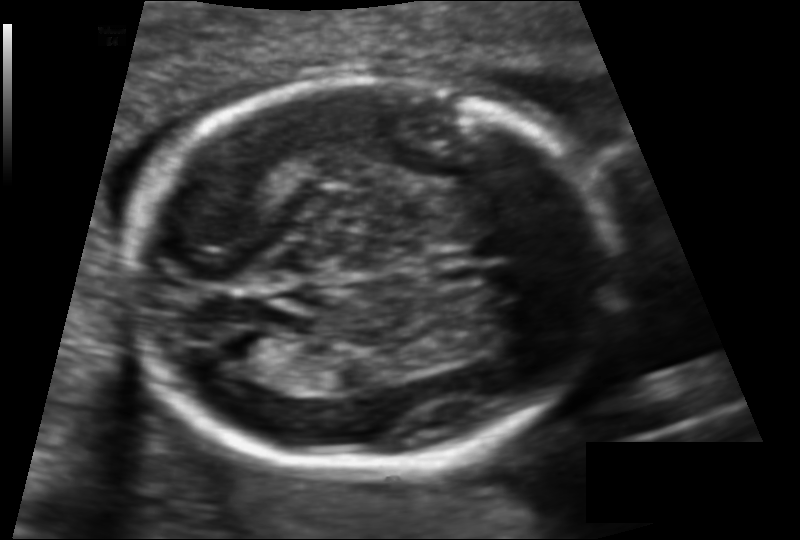
Fetal head ultrasound. Image width: 94.9 mm. Locate the lateral ventricle.

Lateral ventricle: [208,322,283,377]